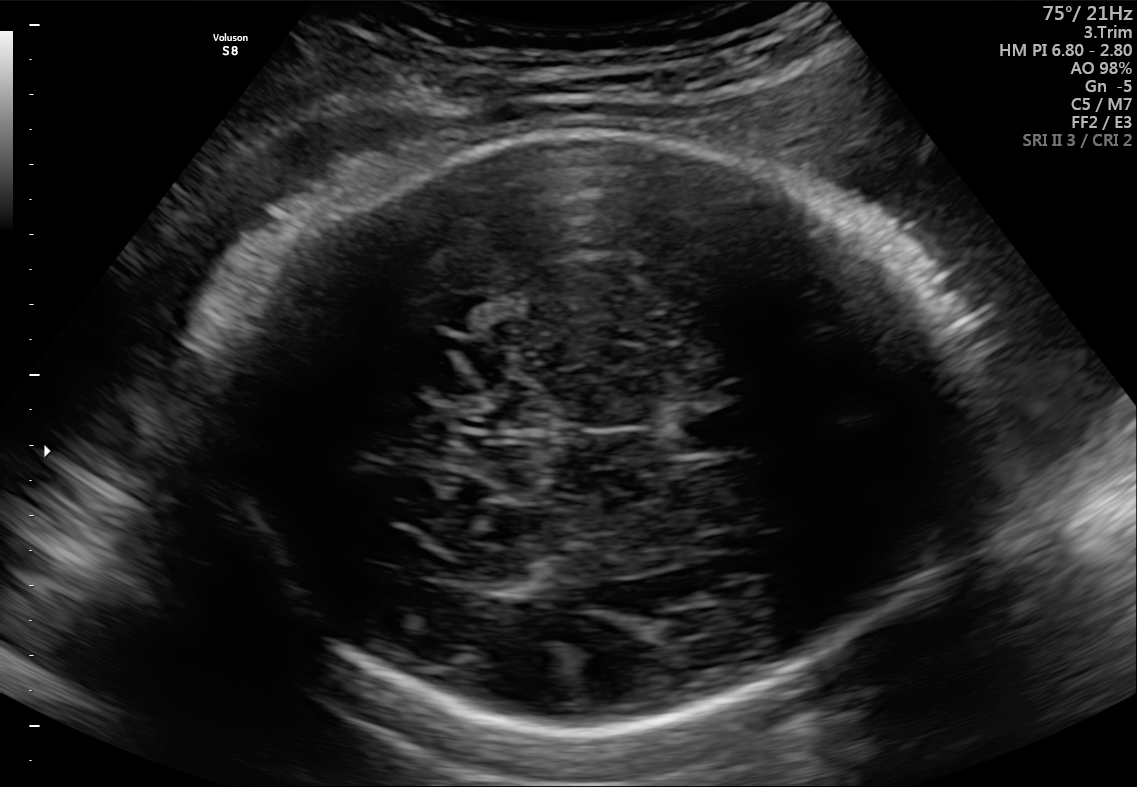
In this fetal brain, trans-thalamic plane, give the bounding box of the fetal head.

[211,130,950,731]